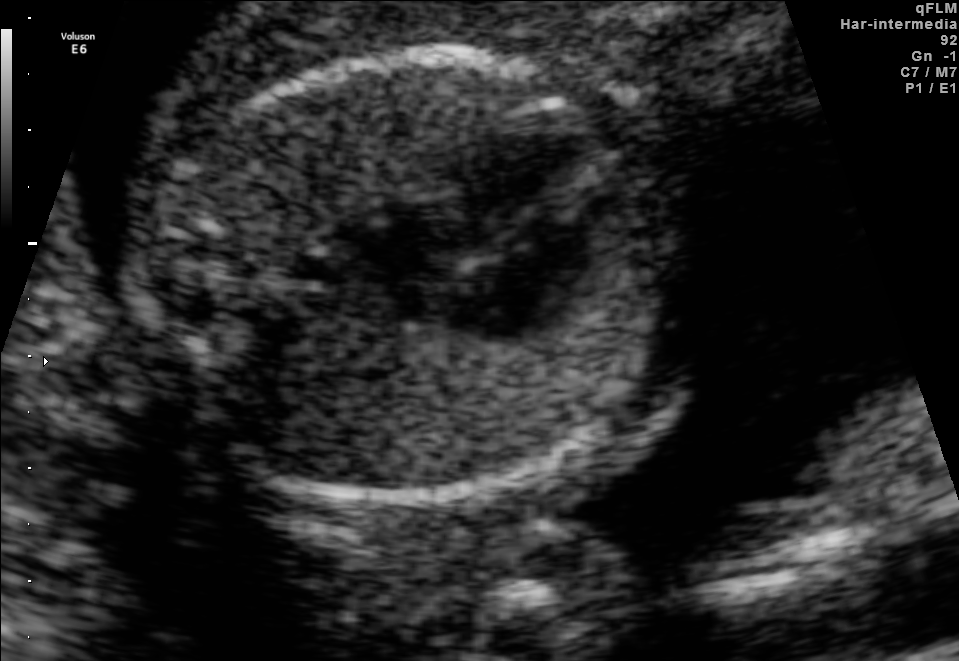
This is a 2D ultrasound frame. Does it show fetal abdomen, fetal brain, fetal femur, fetal thorax, maternal cervix, or other? If it's fetal brain and one of the three standard brain planes (trans-thalamic, trans-cerebellum, trans-ventricular), name which.

Fetal thorax